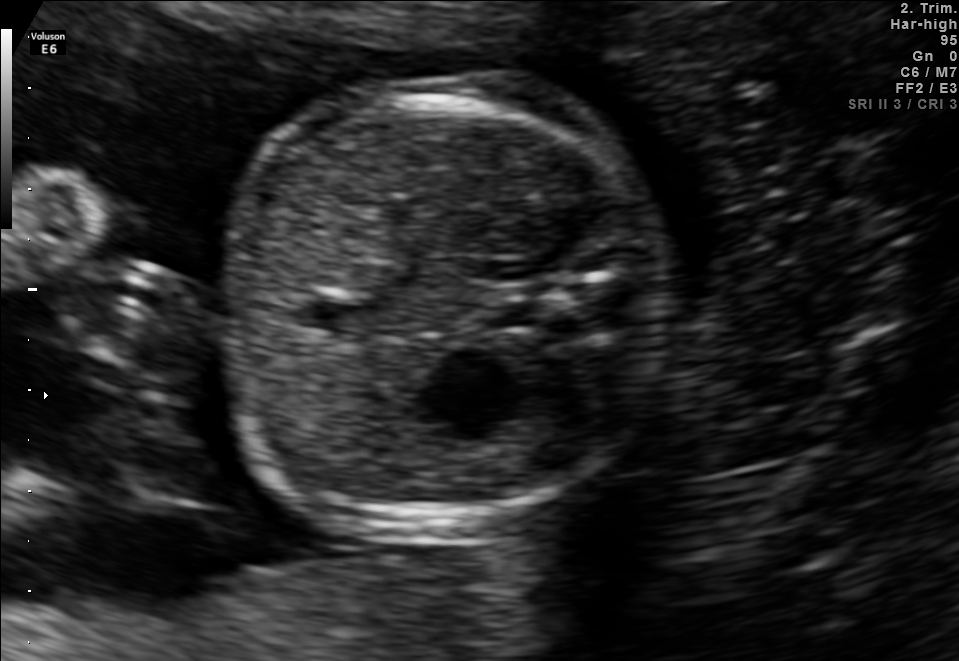
Identify the standard plane in this ultrasound image: fetal abdomen, fetal brain, fetal femur, fetal thorax, maternal cervix, or other. If it's fetal brain and one of the three standard brain planes (trans-thalamic, trans-cerebellum, trans-ventricular), name which.

Fetal abdomen